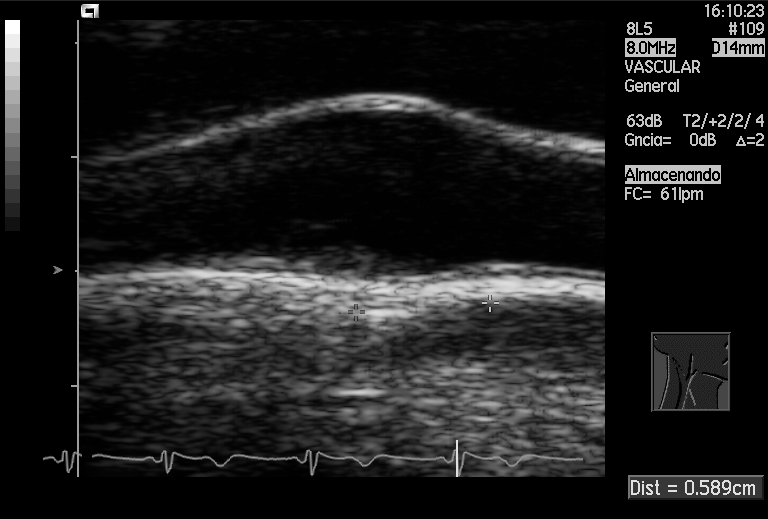
This is a 2D ultrasound frame. Does it show fetal abdomen, fetal brain, fetal femur, fetal thorax, maternal cervix, or other? If it's fetal brain and one of the three standard brain planes (trans-thalamic, trans-cerebellum, trans-ventricular), name which.

Other